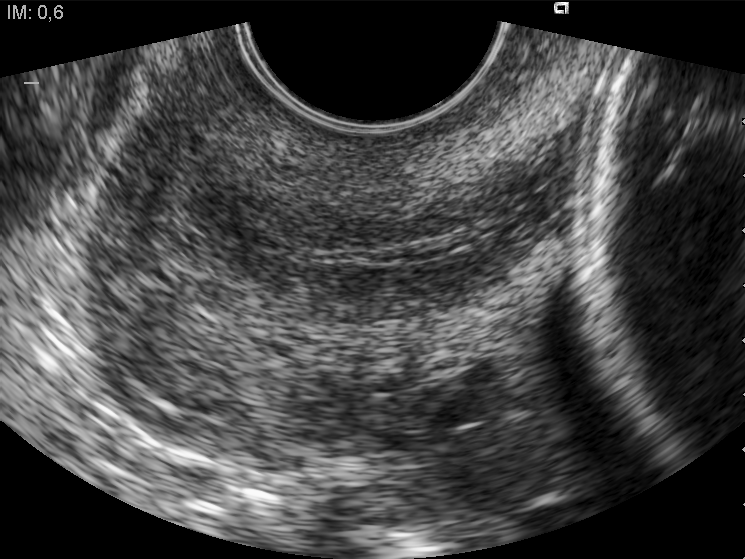
This is a 2D ultrasound frame. Does it show fetal abdomen, fetal brain, fetal femur, fetal thorax, maternal cervix, or other? If it's fetal brain and one of the three standard brain planes (trans-thalamic, trans-cerebellum, trans-ventricular), name which.

Maternal cervix